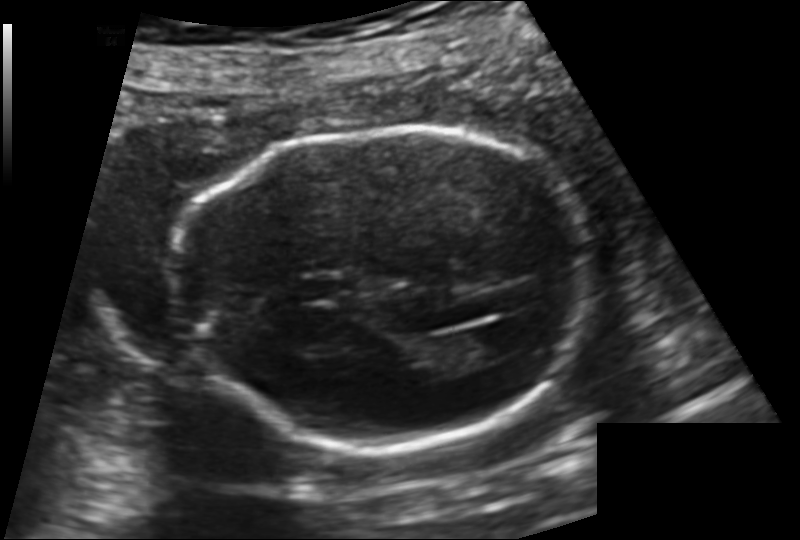
Fetal head ultrasound. Image width: 115.3 mm. Where is the cavum septum pellucidum?

CSP bounding box: [295,277,341,301]